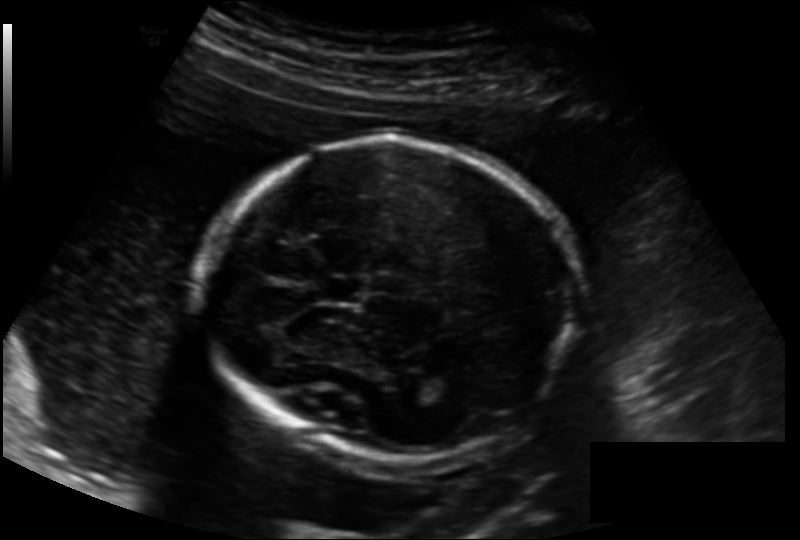
Fetal head ultrasound. Image width: 126.5 mm. Locate the fetal head and, if visible, the cavum septum pellucidum (CSP) and lateral ventricle (LV). Give bounding boxes as [x1,y1,x2,y2].

Head: [198,141,574,459]
CSP: [319,279,363,301]